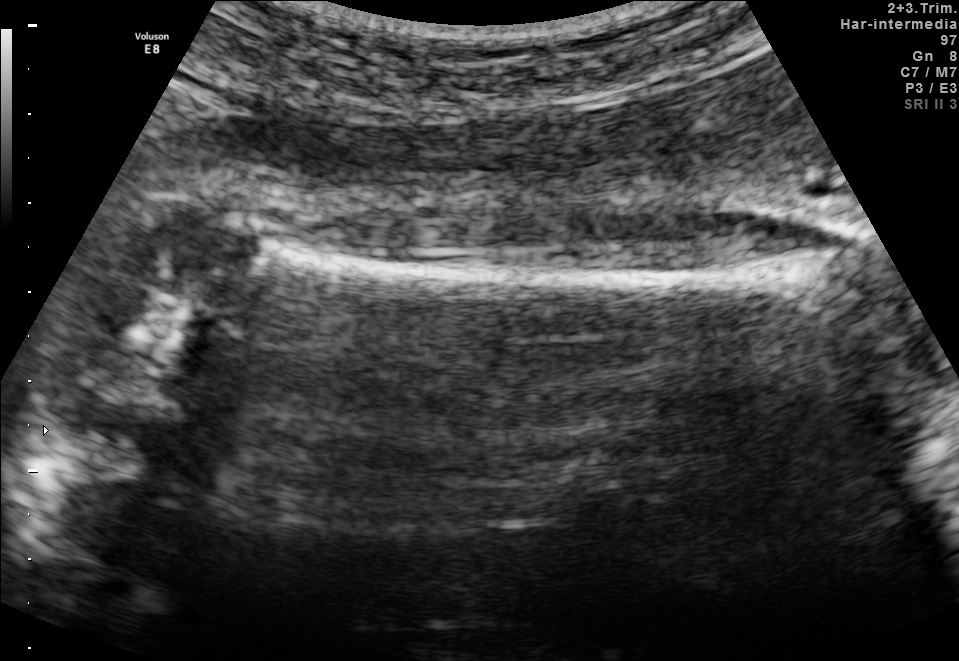
Identify the standard plane in this ultrasound image: fetal abdomen, fetal brain, fetal femur, fetal thorax, maternal cervix, or other. If it's fetal brain and one of the three standard brain planes (trans-thalamic, trans-cerebellum, trans-ventricular), name which.

Fetal femur